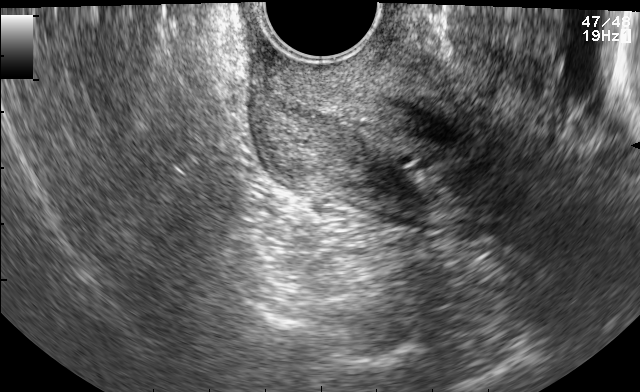
Which standard ultrasound plane is shown: fetal abdomen, fetal brain, fetal femur, fetal thorax, maternal cervix, or other? If it's fetal brain and one of the three standard brain planes (trans-thalamic, trans-cerebellum, trans-ventricular), name which.

Maternal cervix